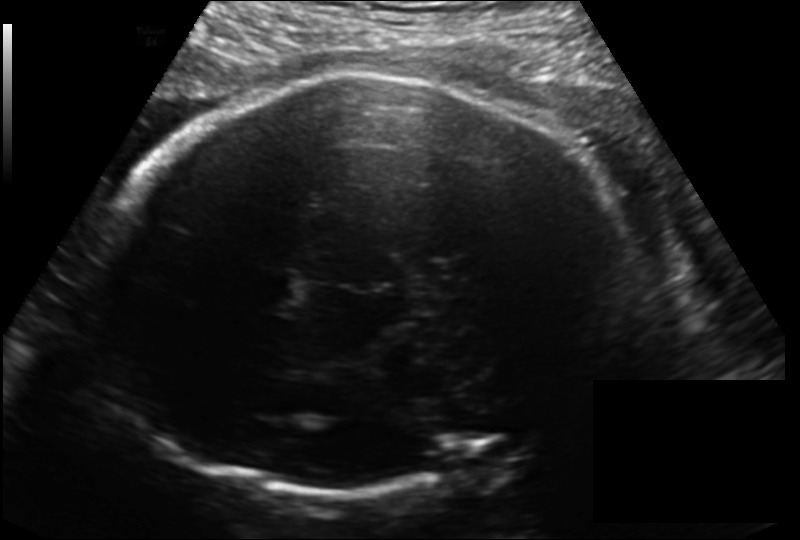
In this fetal head ultrasound, give the bounding box of the fetal head. Image width: 158.6 mm.

[88,69,624,493]